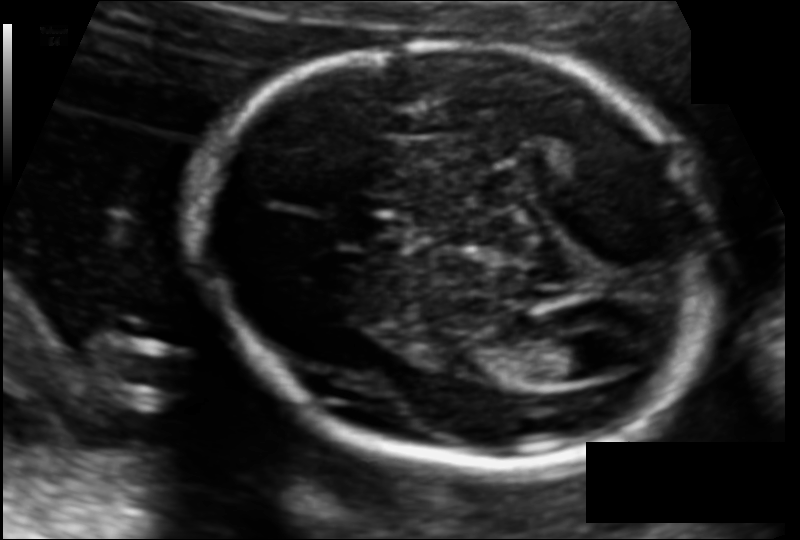
Fetal head ultrasound. Image width: 87.7 mm. Give [x1,y1,x2,y2] bounding boxes for each visible structure among: fetal head, CSP, LV.

Head: [194,42,717,458]
CSP: [331,211,403,249]
Lateral ventricle: [525,328,614,386]